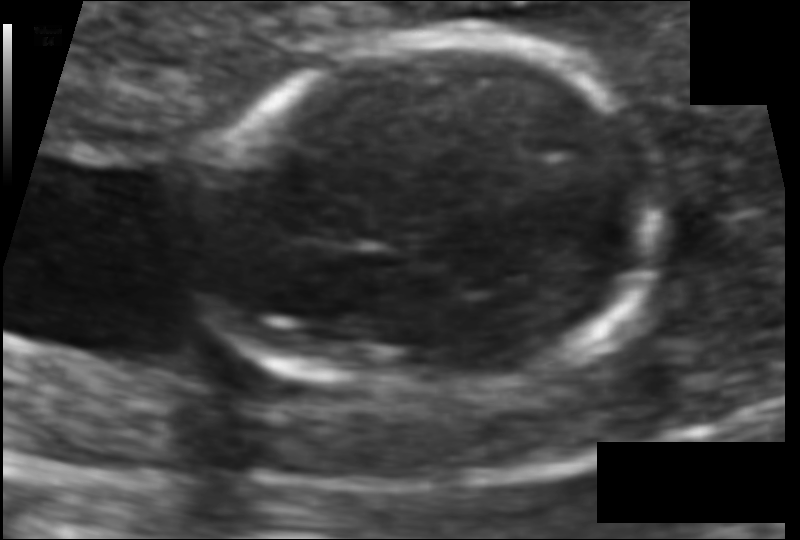
Fetal head ultrasound. Image width: 62.9 mm. Give [x1,y1,x2,y2] bounding boxes for each visible structure among: fetal head, CSP, LV.

Head: [190,33,657,404]